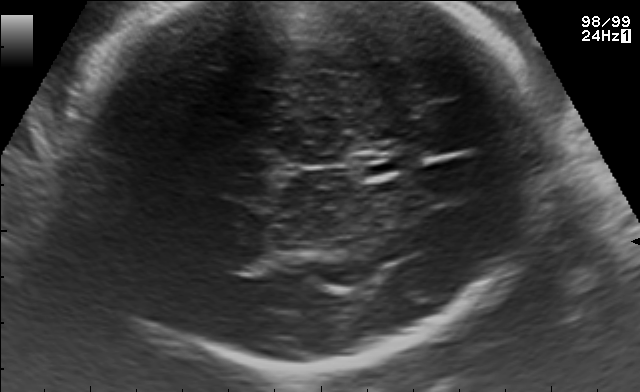
Fetal brain, trans-thalamic plane. Where is the cavum septum pellucidum?

CSP bounding box: [356,152,406,178]